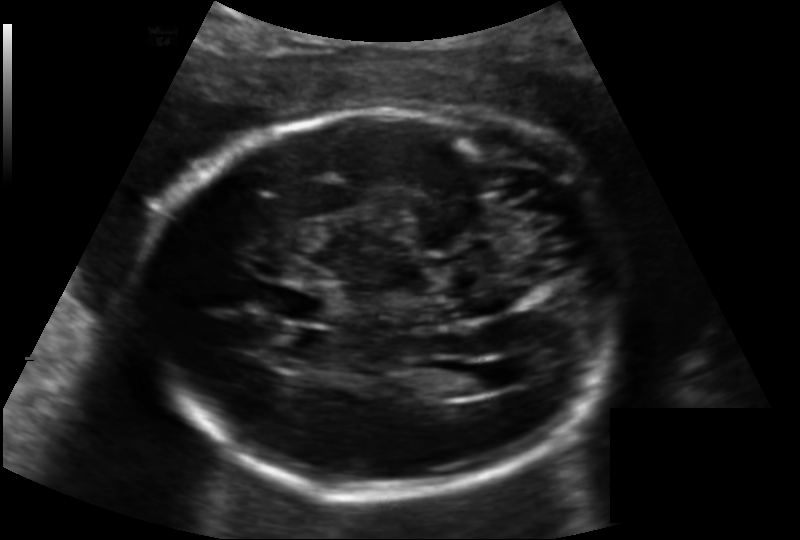
Fetal head ultrasound. Image width: 126.5 mm. Locate the cavum septum pellucidum.

CSP: [270,281,335,327]